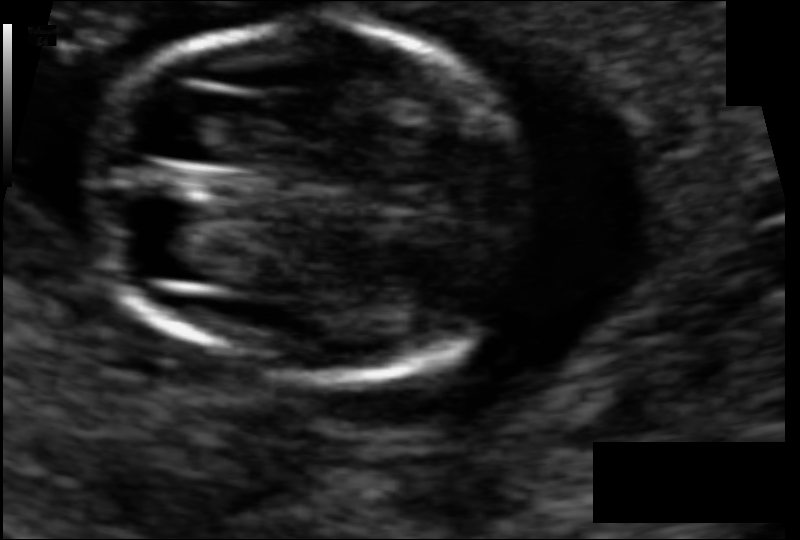
Estimate the fetal head circumference from this 2D ultrasound. Image width: 48.6 mm.

Head circumference: 79.9 mm.